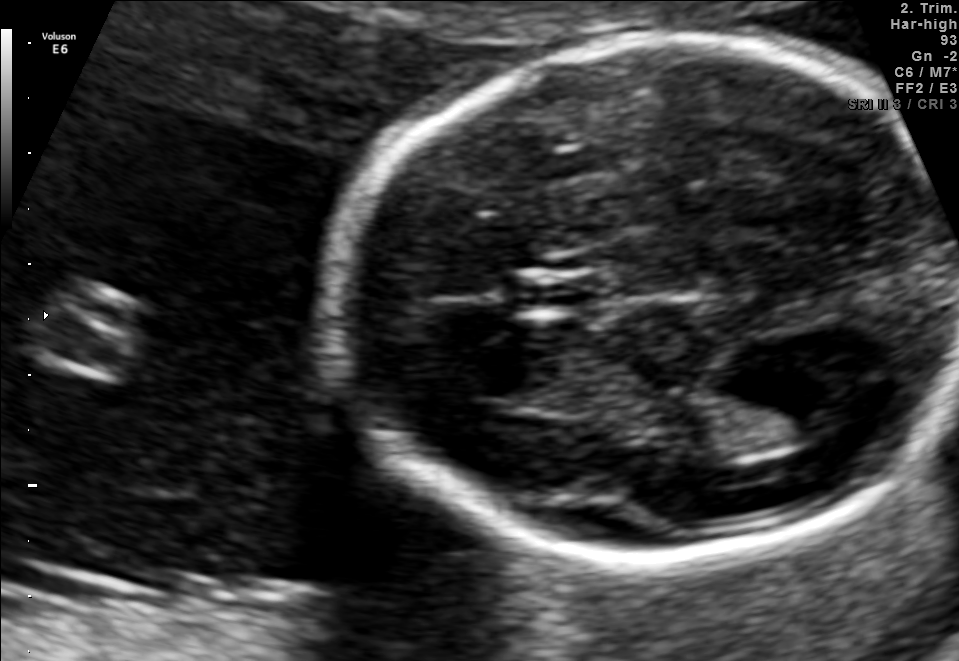
In this fetal brain, trans-thalamic plane, give the bounding box of the cavum septum pellucidum.

[512,273,602,311]